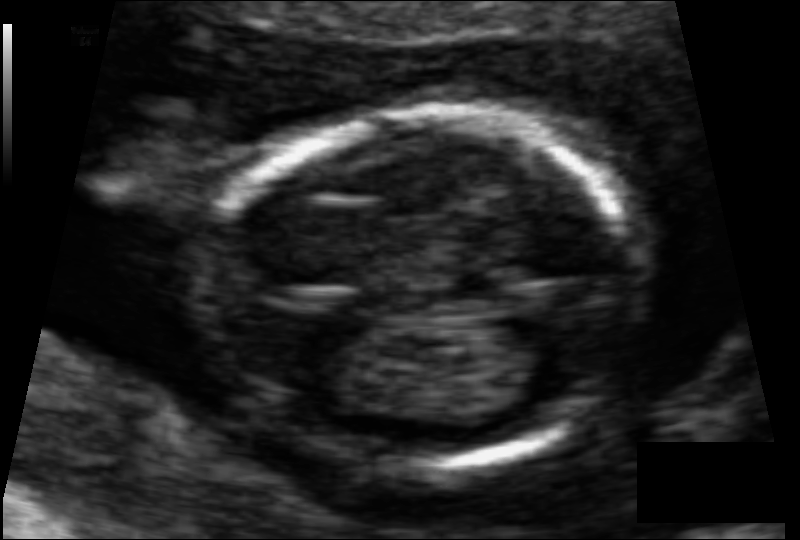
In this fetal head ultrasound, give bounding boxes for the head outline, cavum septum pellucidum (CSP), and lateral ventricle (LV), where visible. Image width: 52.3 mm.

Head: [206,109,642,475]